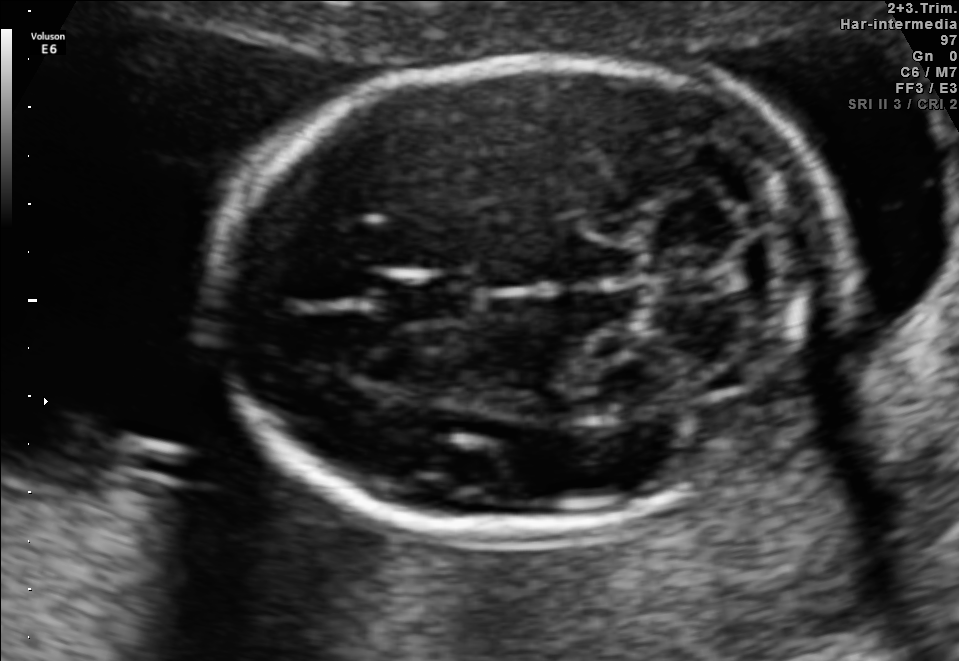
Fetal brain, trans-cerebellum plane. Where is the fetal head?

Head bounding box: [204,57,845,526]